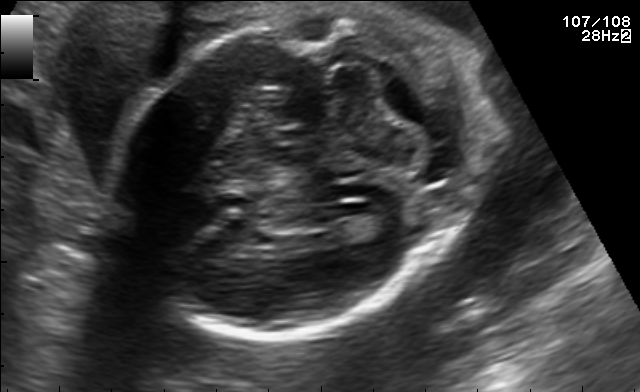
In this fetal brain, trans-cerebellum plane, give the bounding box of the fetal head.

[113,8,489,334]